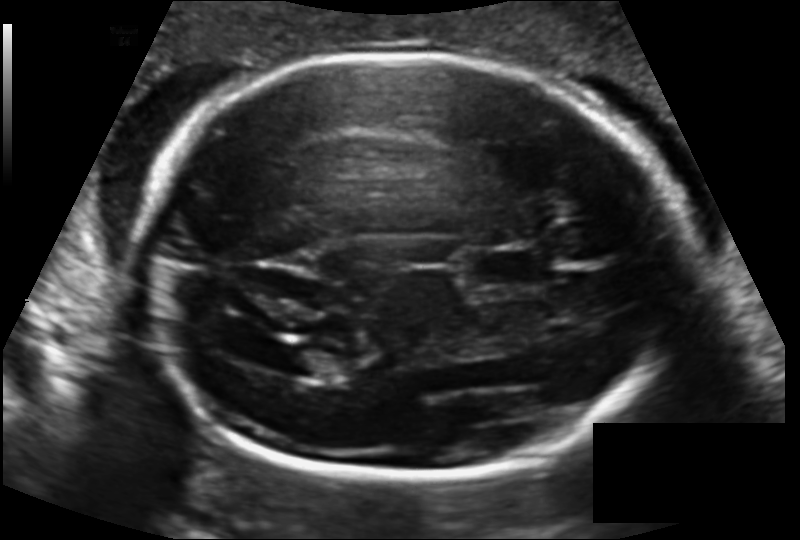
Fetal head ultrasound. Image width: 112.0 mm. Where is the cavum septum pellucidum?

CSP bounding box: [467,243,551,294]